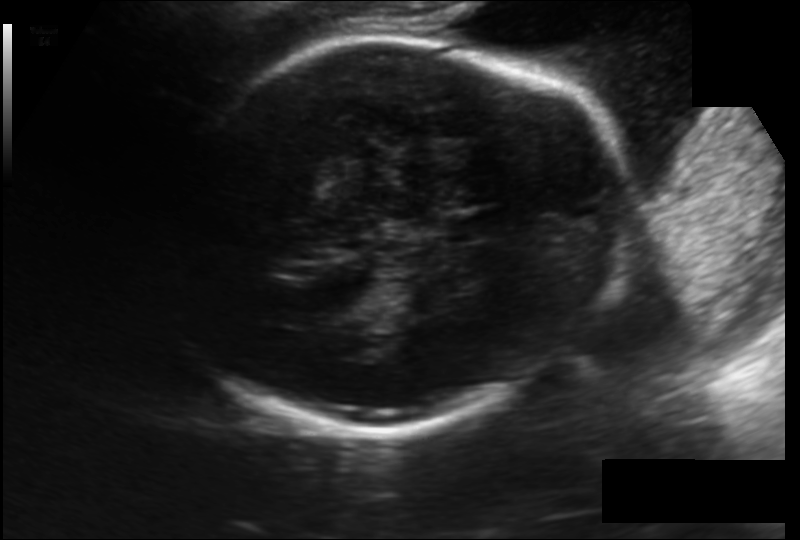
In this fetal head ultrasound, give the bounding box of the fetal head. Image width: 139.5 mm.

[162,34,631,429]